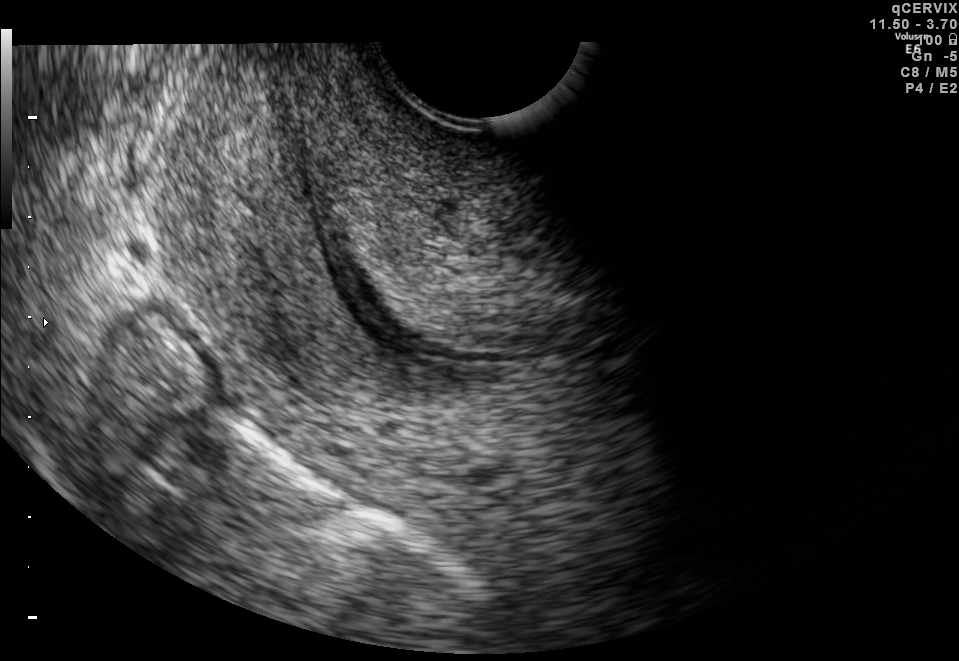
Identify the standard plane in this ultrasound image: fetal abdomen, fetal brain, fetal femur, fetal thorax, maternal cervix, or other. If it's fetal brain and one of the three standard brain planes (trans-thalamic, trans-cerebellum, trans-ventricular), name which.

Maternal cervix